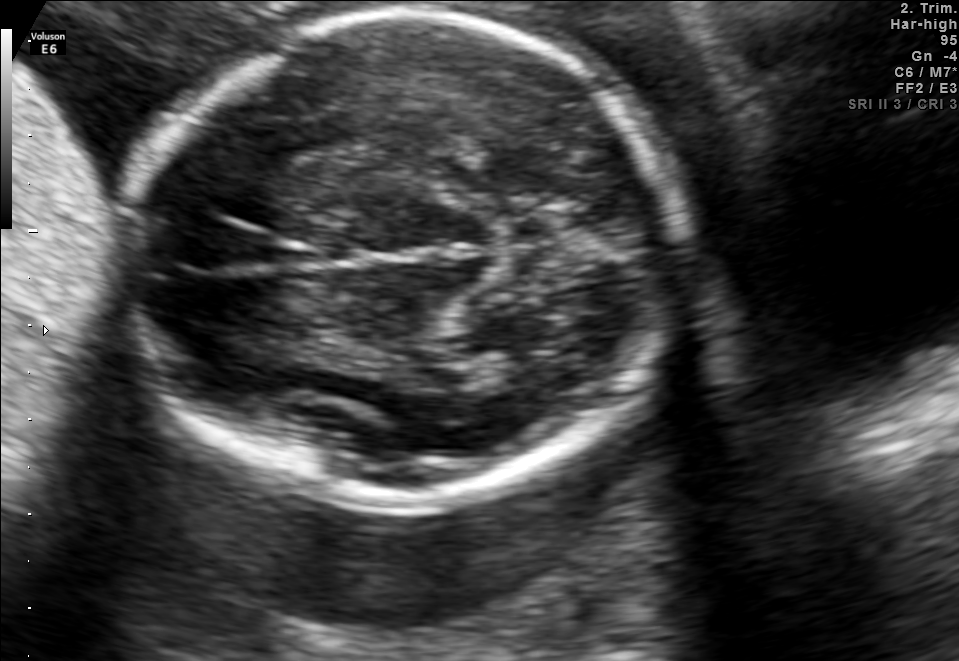
Fetal brain, trans-thalamic plane. Give [x1,y1,x2,y2] bounding boxes for each visible structure among: fetal head, CSP, LV.

Head: [121,16,684,501]